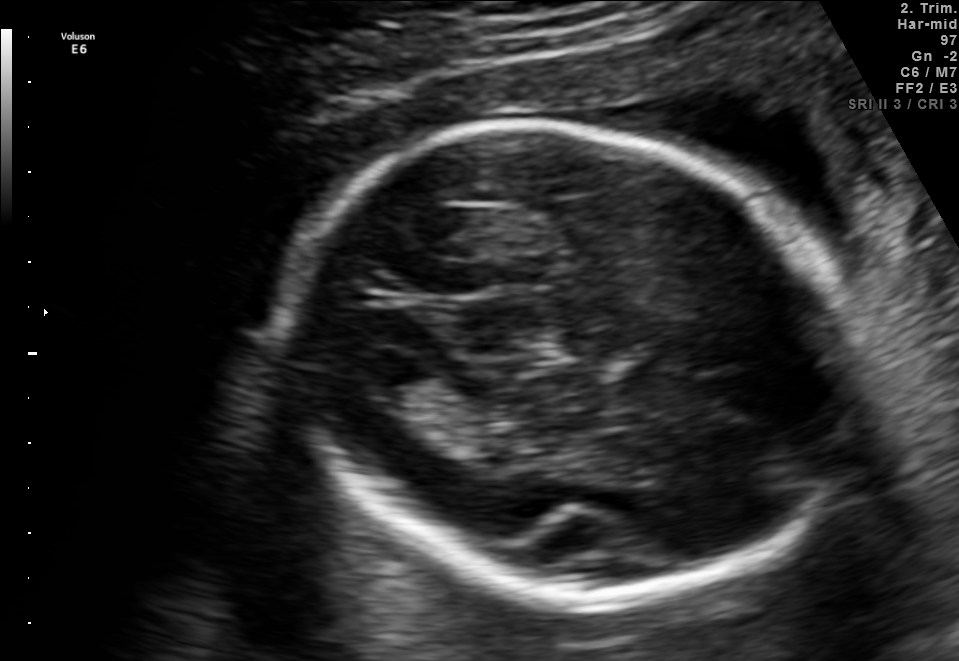
Fetal brain, trans-thalamic plane. Locate the fetal head.

Head: [288,123,861,604]